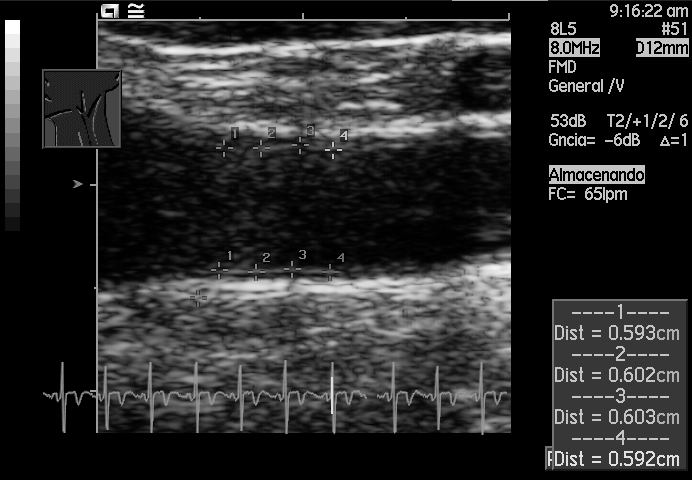
Which standard ultrasound plane is shown: fetal abdomen, fetal brain, fetal femur, fetal thorax, maternal cervix, or other? If it's fetal brain and one of the three standard brain planes (trans-thalamic, trans-cerebellum, trans-ventricular), name which.

Other